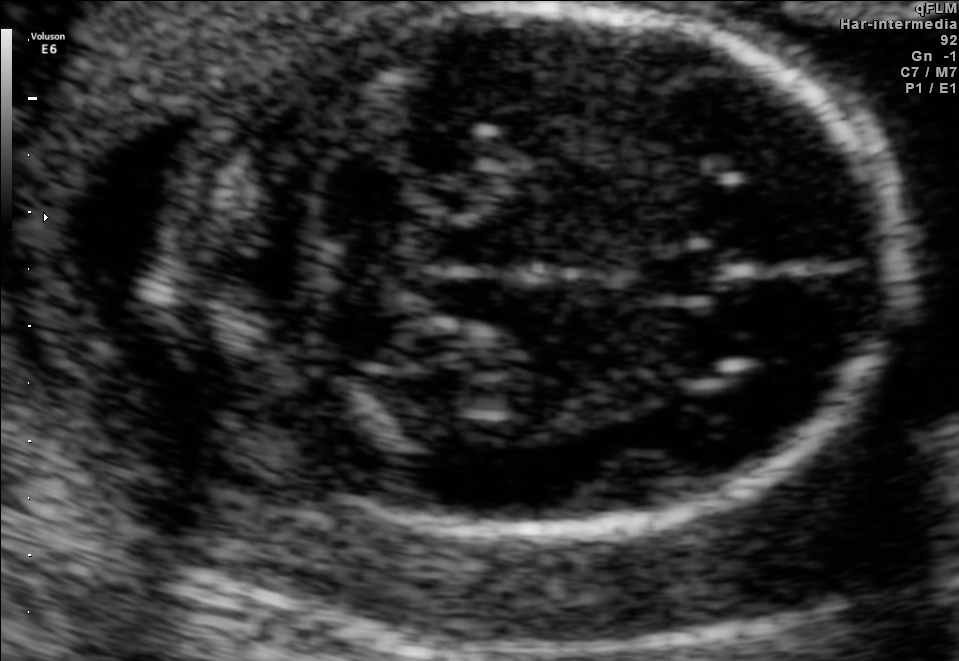
In this fetal brain, trans-cerebellum plane, give bounding boxes for the head outline, cavum septum pellucidum (CSP), and lateral ventricle (LV), where visible.

Head: [175,6,896,531]
CSP: [628,243,722,309]